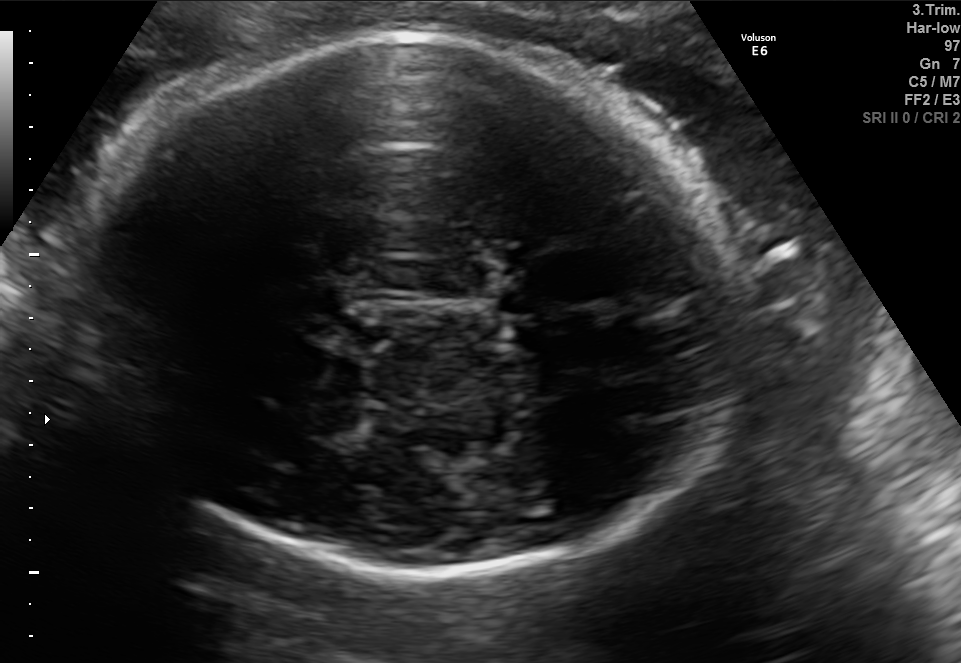
Fetal brain, trans-thalamic plane. Locate the fetal head and, if visible, the cavum septum pellucidum (CSP) and lateral ventricle (LV). Give bounding boxes as [x1,y1,x2,y2].

Head: [80,37,735,578]